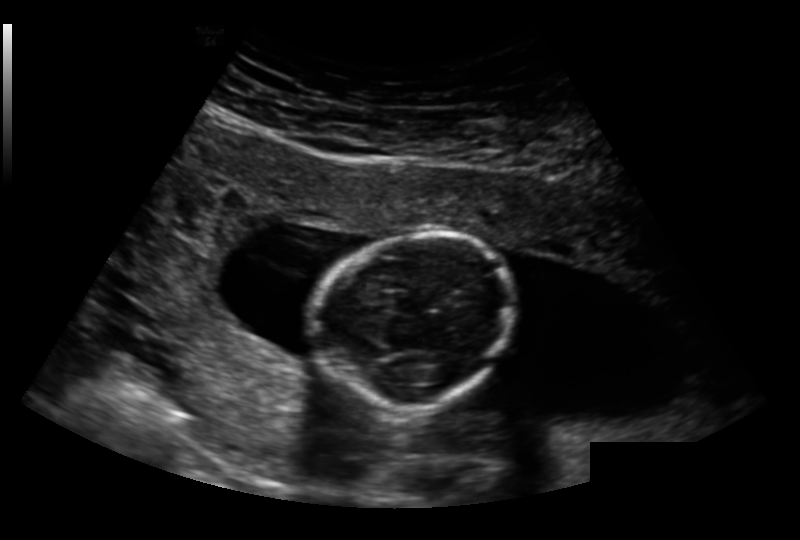
Fetal head ultrasound. Image width: 152.4 mm. Locate the fetal head.

Head: [319,233,516,410]